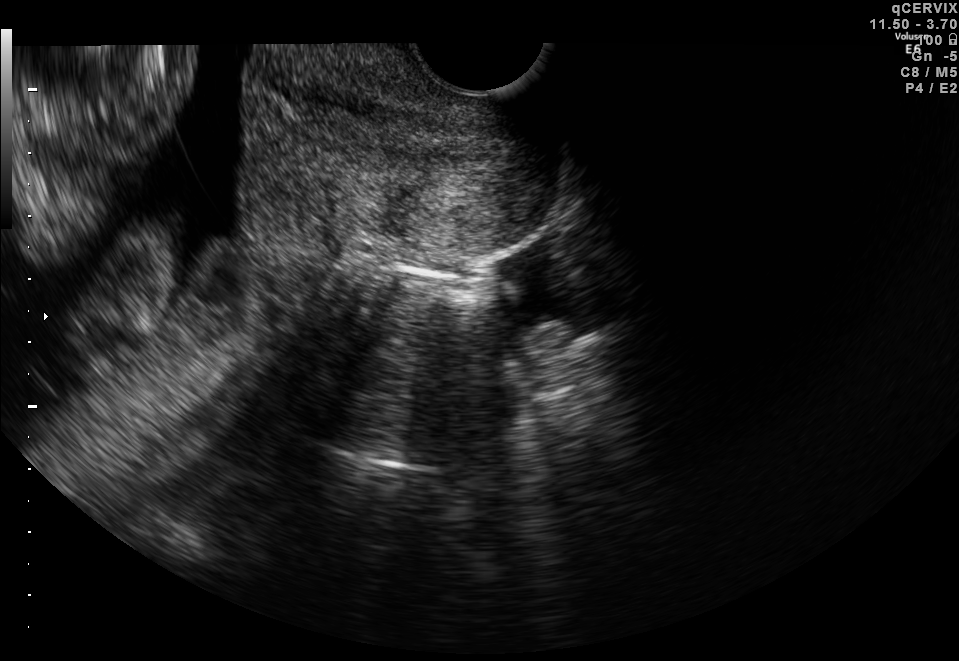
This is a 2D ultrasound frame. Does it show fetal abdomen, fetal brain, fetal femur, fetal thorax, maternal cervix, or other? If it's fetal brain and one of the three standard brain planes (trans-thalamic, trans-cerebellum, trans-ventricular), name which.

Maternal cervix